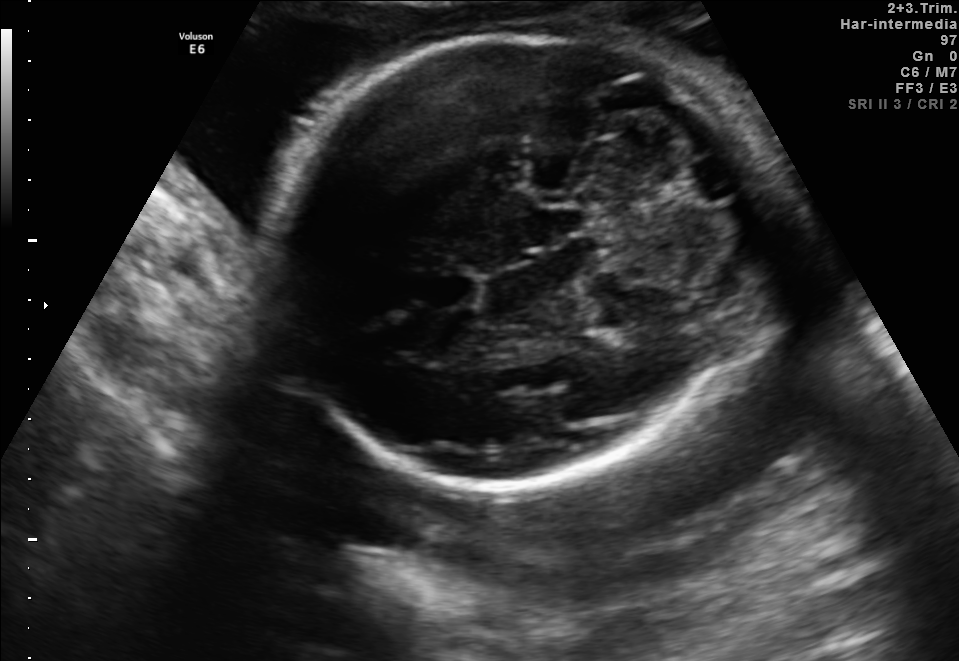
In this fetal brain, trans-cerebellum plane, give the bounding box of the cavum septum pellucidum.

[413,271,477,308]